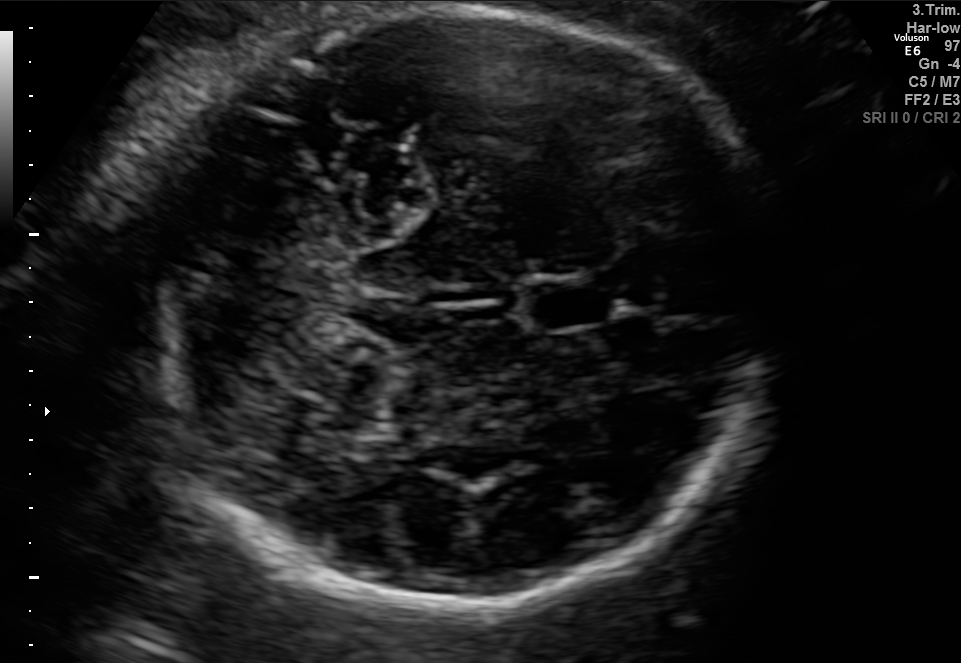
In this fetal brain, trans-cerebellum plane, give the bounding box of the fetal head.

[141,8,766,605]